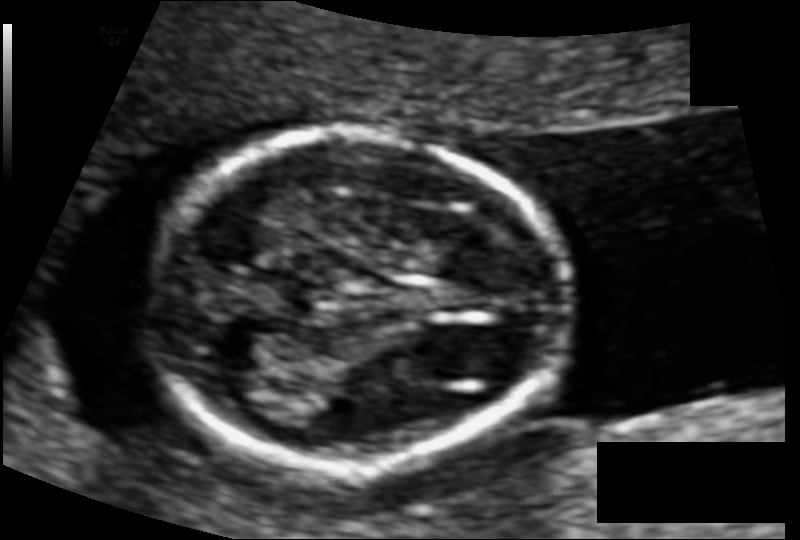
Measure the fetal head circumference shown in this ultrasound image. Image width: 66.8 mm.

Head circumference: 101.5 mm.